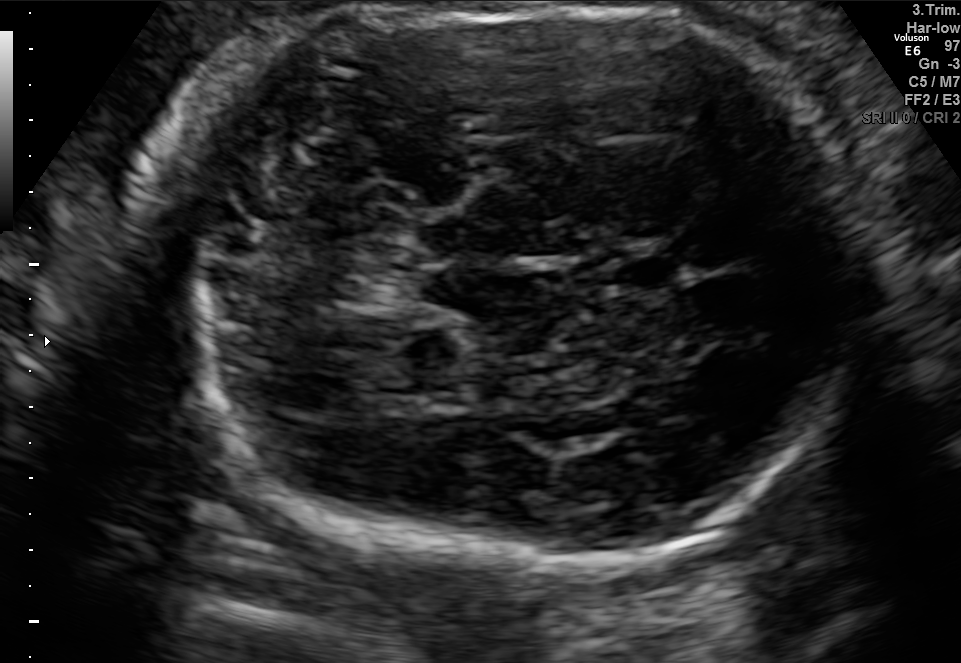
Identify the standard plane in this ultrasound image: fetal abdomen, fetal brain, fetal femur, fetal thorax, maternal cervix, or other. If it's fetal brain and one of the three standard brain planes (trans-thalamic, trans-cerebellum, trans-ventricular), name which.

Fetal brain (trans-cerebellum plane)